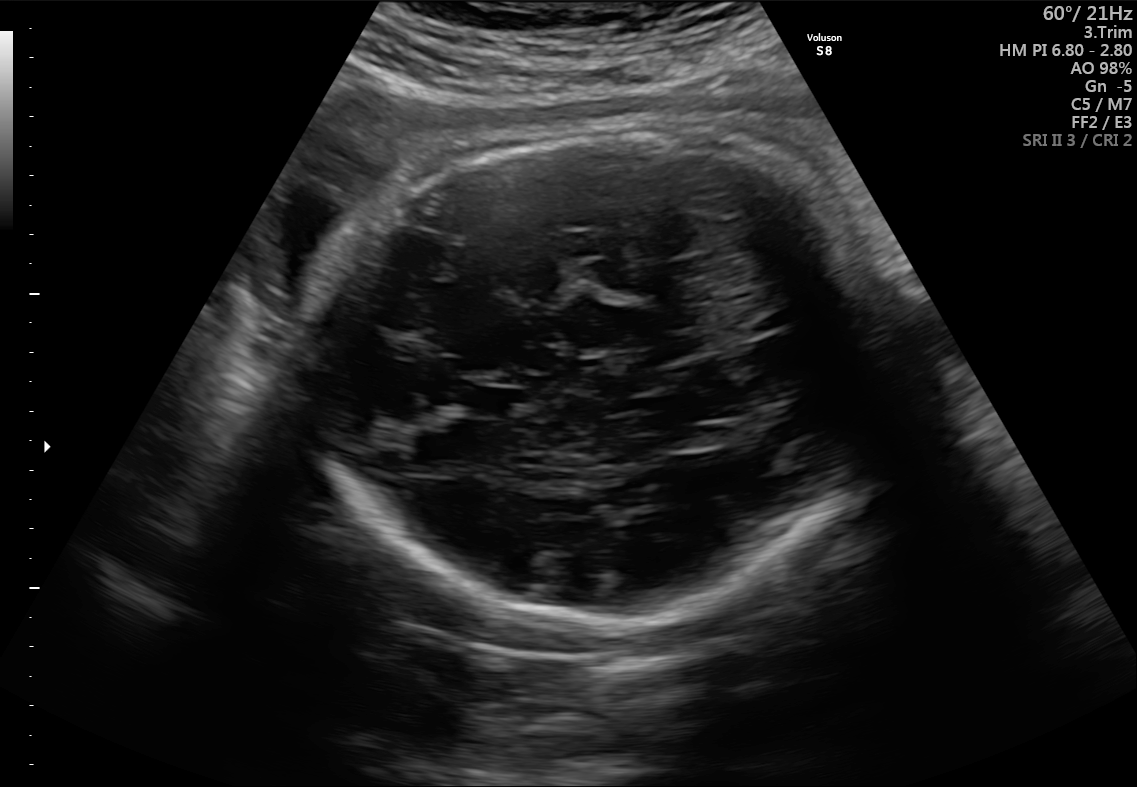
Fetal brain, trans-thalamic plane. Locate the lateral ventricle.

Lateral ventricle: [670,421,734,452]